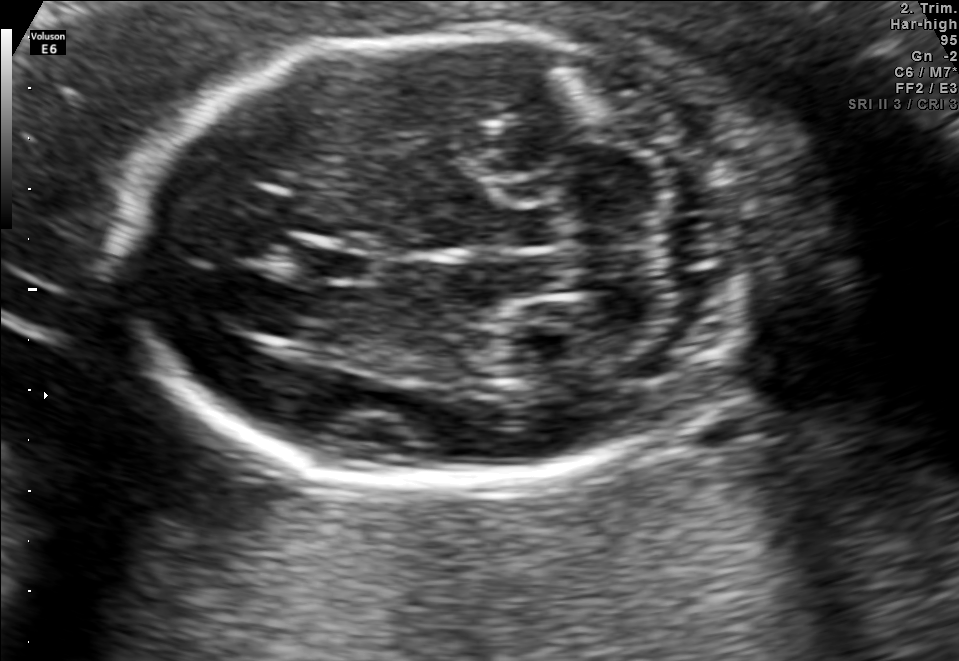
In this fetal brain, trans-cerebellum plane, give the bounding box of the lateral ventricle.

[486,316,586,374]